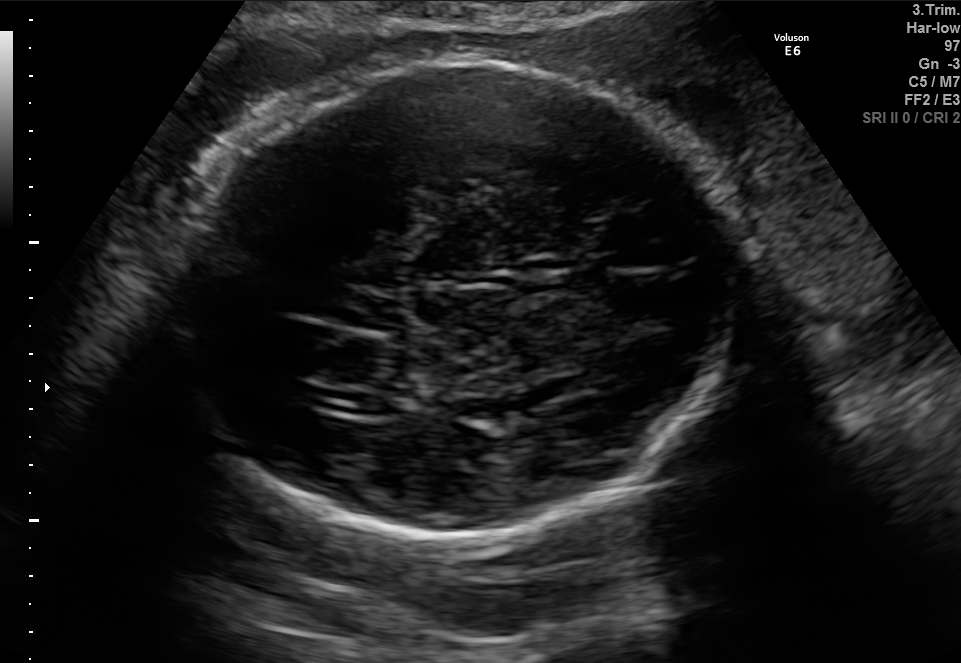
In this fetal brain, trans-ventricular plane, give the bounding box of the cavum septum pellucidum.

[563,263,615,298]